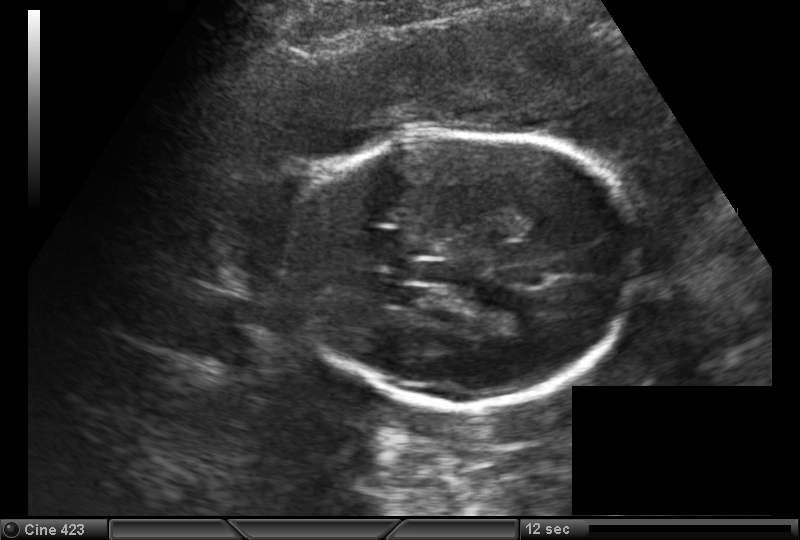
What is the fetal head circumference? Image width is 138.2 mm.

177.0 mm